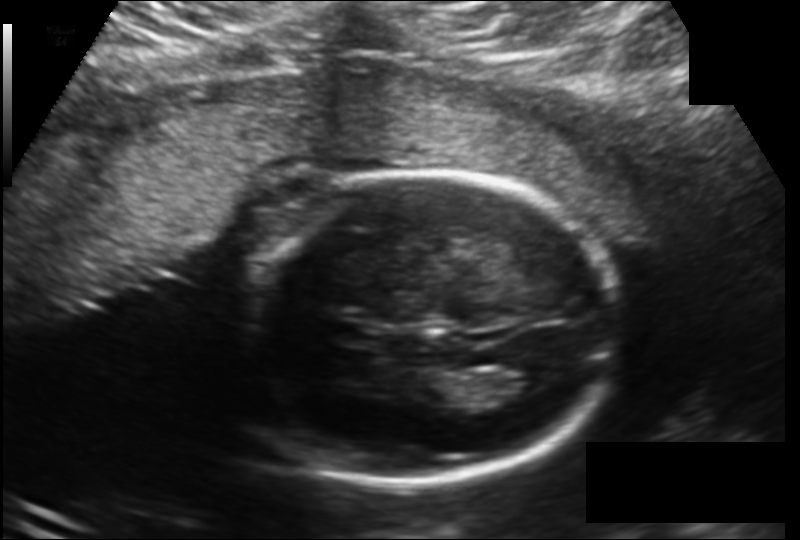
In this fetal head ultrasound, give bounding boxes for the head outline, cavum septum pellucidum (CSP), and lateral ventricle (LV), where visible. Image width: 132.4 mm.

Head: [226,174,621,482]
Lateral ventricle: [489,362,557,402]